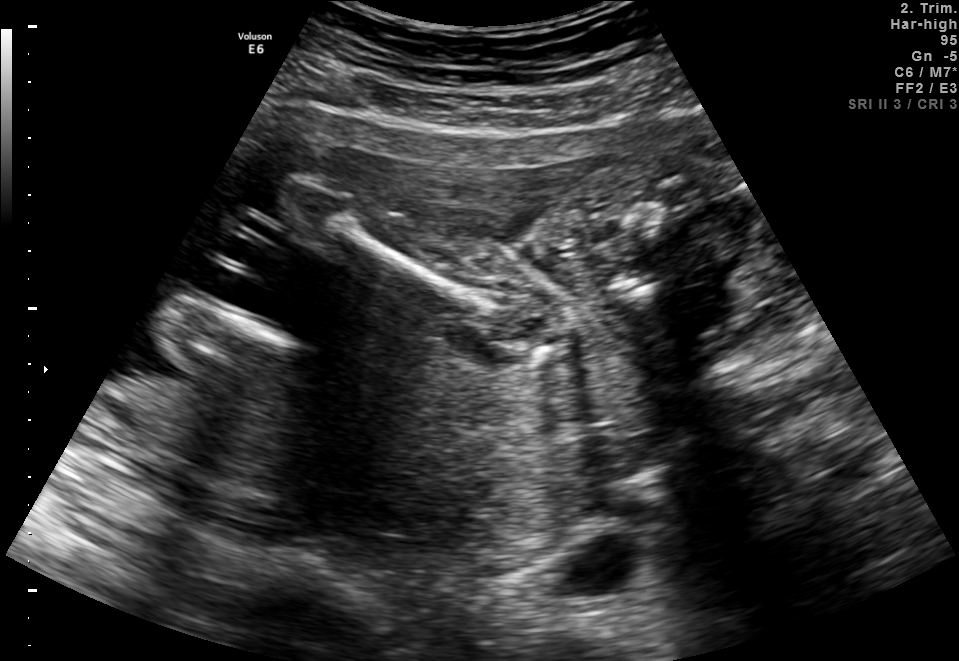
Which standard ultrasound plane is shown: fetal abdomen, fetal brain, fetal femur, fetal thorax, maternal cervix, or other? If it's fetal brain and one of the three standard brain planes (trans-thalamic, trans-cerebellum, trans-ventricular), name which.

Other